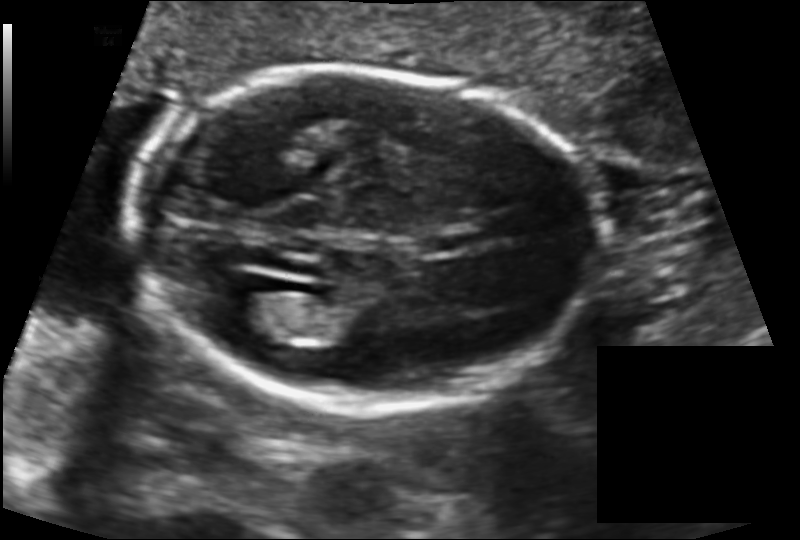
In this fetal head ultrasound, give bounding boxes for the head outline, cavum septum pellucidum (CSP), and lateral ventricle (LV), where visible. Image width: 105.0 mm.

Head: [133,73,604,410]
CSP: [417,229,474,258]
Lateral ventricle: [220,294,293,340]